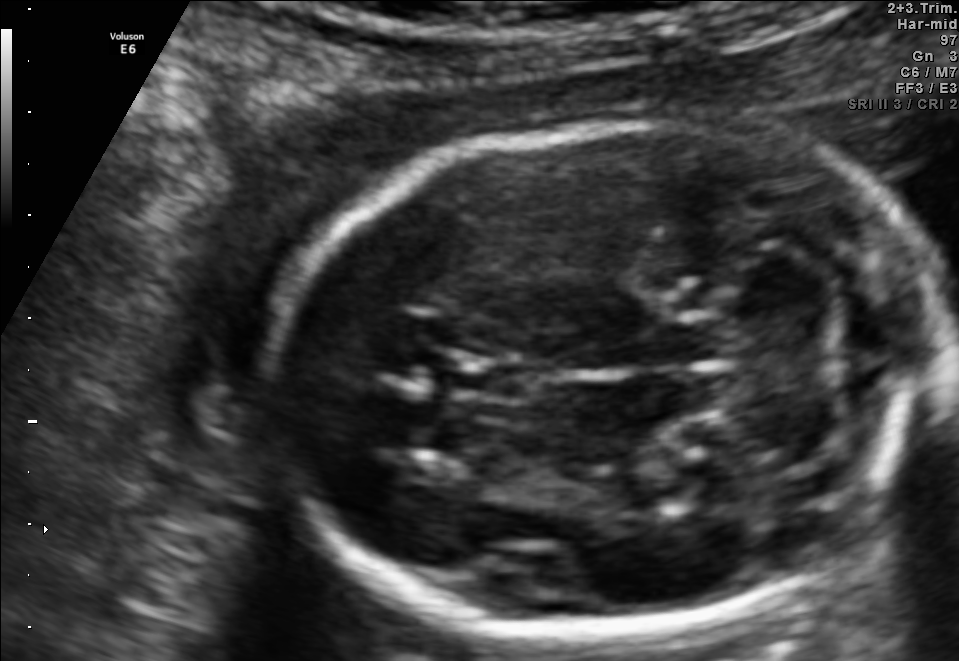
Fetal brain, trans-cerebellum plane. Where is the fetal head?

Head bounding box: [273,117,946,642]